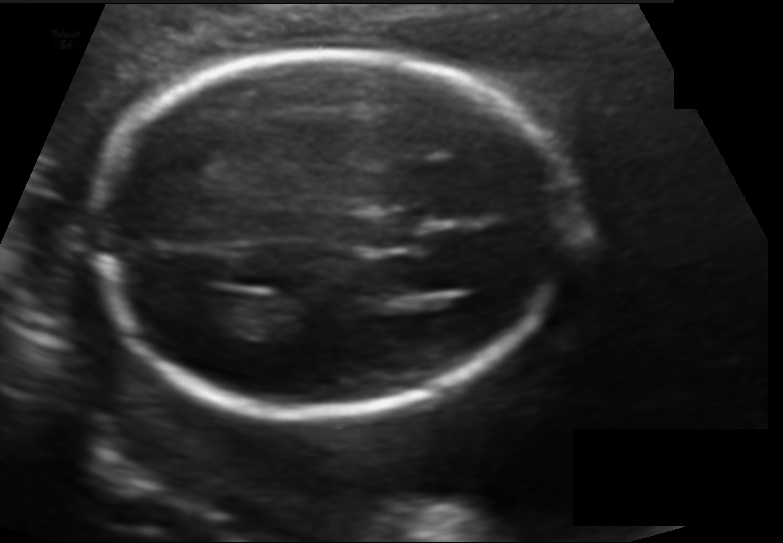
From this fetal ultrasound, estimate the head circumference (image width 100.2 mm).

Head circumference: 174.2 mm.